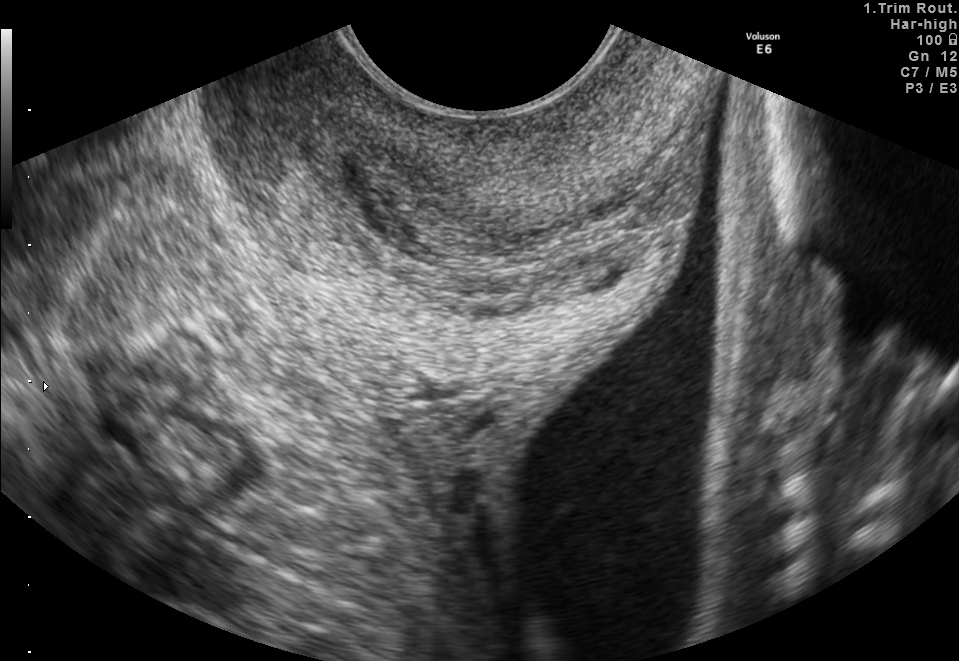
This is a 2D ultrasound frame. Does it show fetal abdomen, fetal brain, fetal femur, fetal thorax, maternal cervix, or other? If it's fetal brain and one of the three standard brain planes (trans-thalamic, trans-cerebellum, trans-ventricular), name which.

Maternal cervix